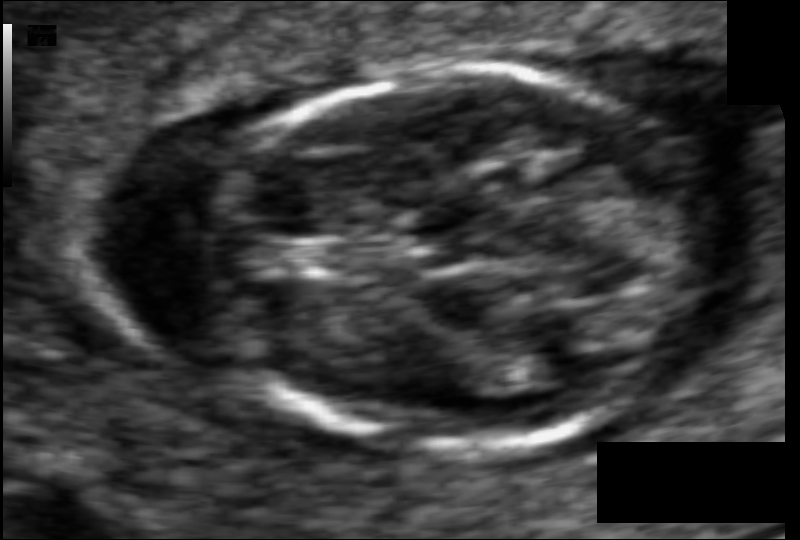
Estimate the fetal head circumference from this 2D ultrasound. Image width: 46.1 mm.

Head circumference: 82.5 mm.